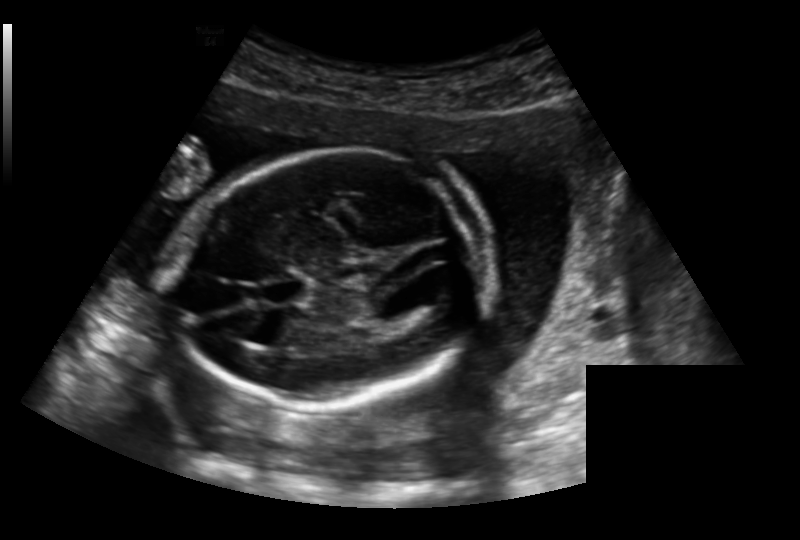
In this fetal head ultrasound, give the bounding box of the lateral ventricle. Image width: 152.5 mm.

[404,262,461,306]